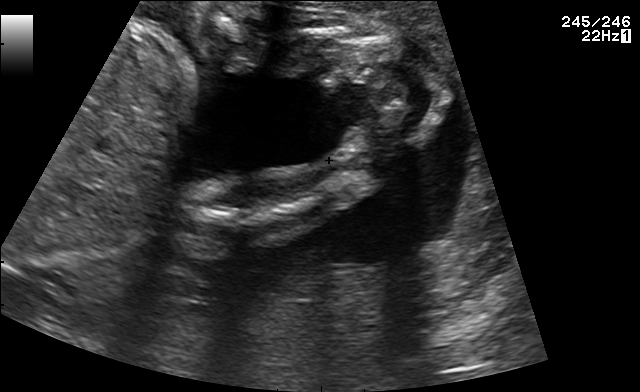
This is a 2D ultrasound frame. Does it show fetal abdomen, fetal brain, fetal femur, fetal thorax, maternal cervix, or other? If it's fetal brain and one of the three standard brain planes (trans-thalamic, trans-cerebellum, trans-ventricular), name which.

Other